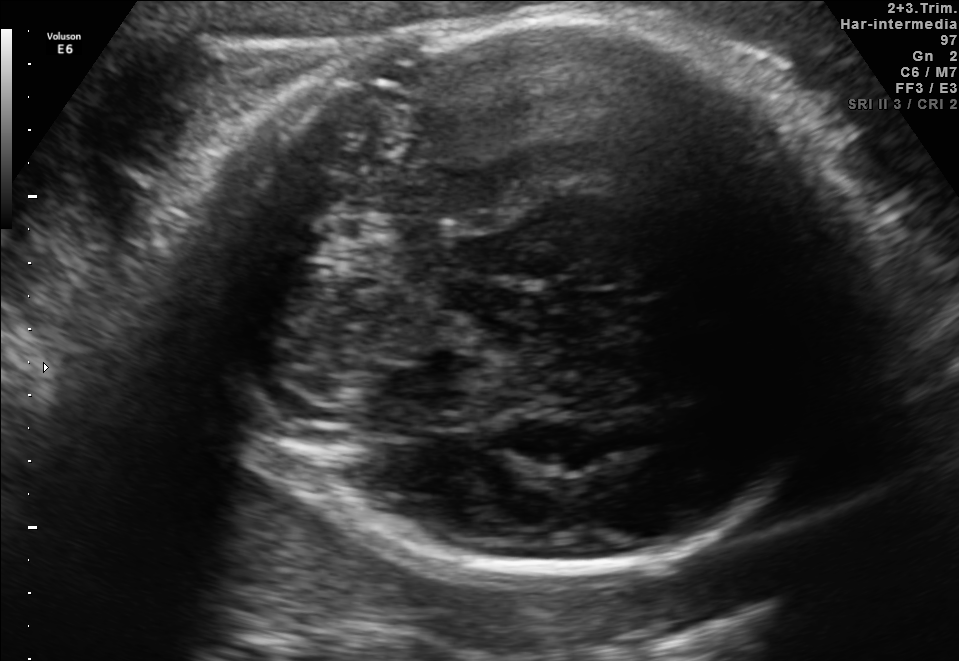
Fetal brain, trans-thalamic plane. Locate the fetal head.

Head: [203,9,864,582]